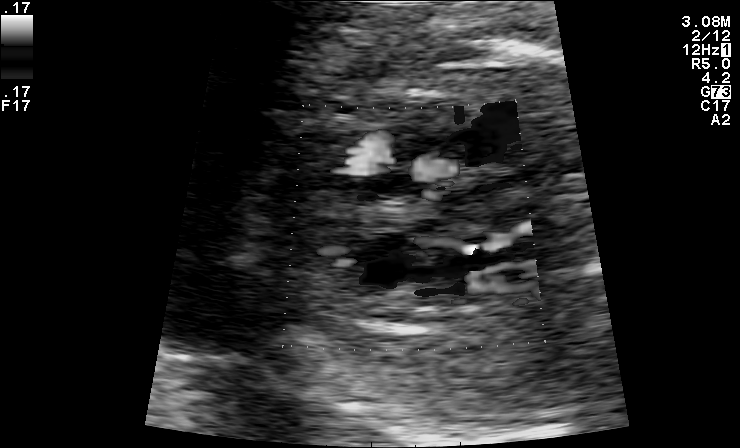
This is a 2D ultrasound frame. Does it show fetal abdomen, fetal brain, fetal femur, fetal thorax, maternal cervix, or other? If it's fetal brain and one of the three standard brain planes (trans-thalamic, trans-cerebellum, trans-ventricular), name which.

Other